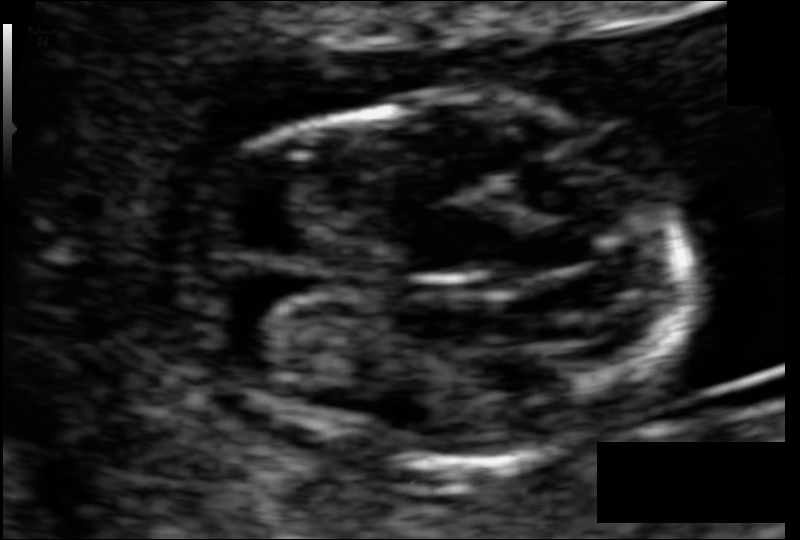
Estimate the fetal head circumference from this 2D ultrasound. Image width: 41.8 mm.

Head circumference: 74.6 mm.